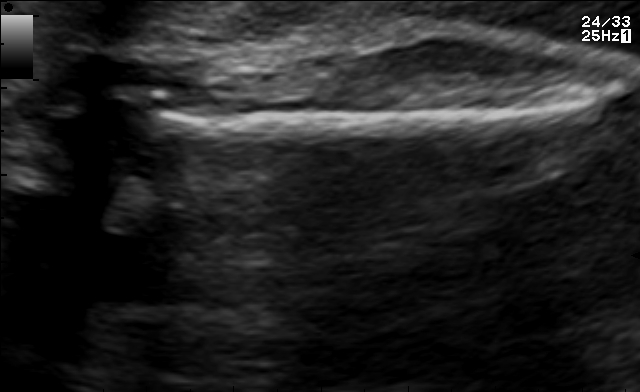
This is a 2D ultrasound frame. Does it show fetal abdomen, fetal brain, fetal femur, fetal thorax, maternal cervix, or other? If it's fetal brain and one of the three standard brain planes (trans-thalamic, trans-cerebellum, trans-ventricular), name which.

Fetal femur